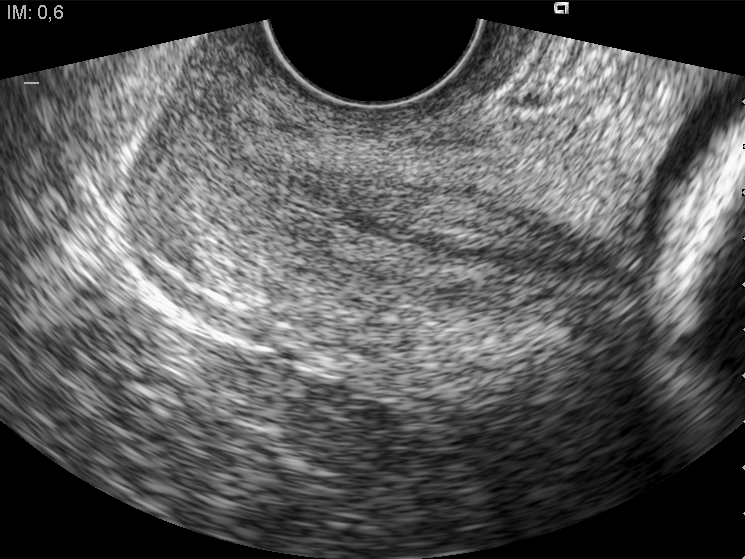
Identify the standard plane in this ultrasound image: fetal abdomen, fetal brain, fetal femur, fetal thorax, maternal cervix, or other. If it's fetal brain and one of the three standard brain planes (trans-thalamic, trans-cerebellum, trans-ventricular), name which.

Maternal cervix